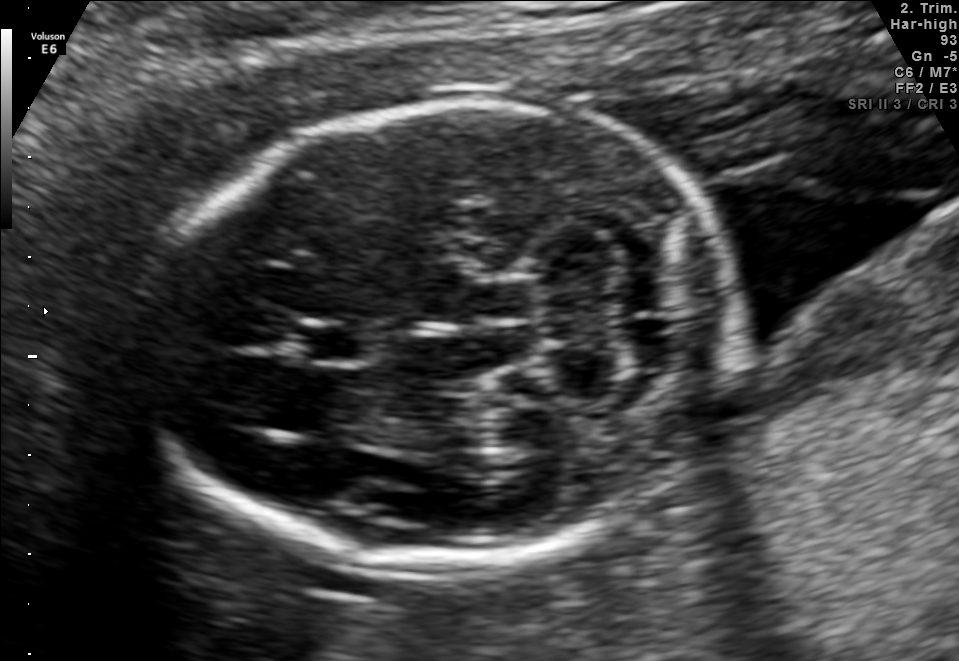
This is a 2D ultrasound frame. Does it show fetal abdomen, fetal brain, fetal femur, fetal thorax, maternal cervix, or other? If it's fetal brain and one of the three standard brain planes (trans-thalamic, trans-cerebellum, trans-ventricular), name which.

Fetal brain (trans-cerebellum plane)